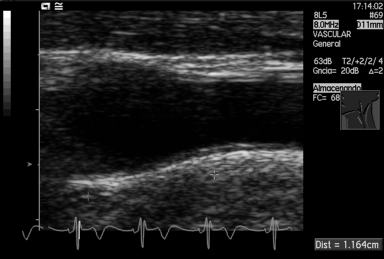
This is a 2D ultrasound frame. Does it show fetal abdomen, fetal brain, fetal femur, fetal thorax, maternal cervix, or other? If it's fetal brain and one of the three standard brain planes (trans-thalamic, trans-cerebellum, trans-ventricular), name which.

Other